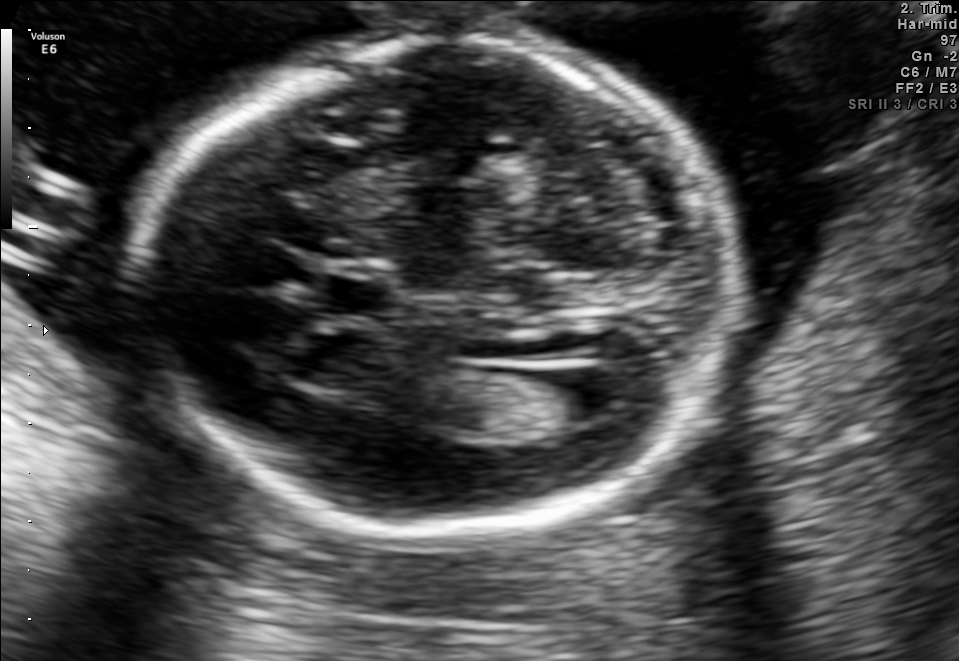
In this fetal brain, trans-ventricular plane, give bounding boxes for the head outline, cavum septum pellucidum (CSP), and lateral ventricle (LV), where visible.

Head: [134,32,743,541]
CSP: [324,277,390,315]
Lateral ventricle: [544,368,627,429]